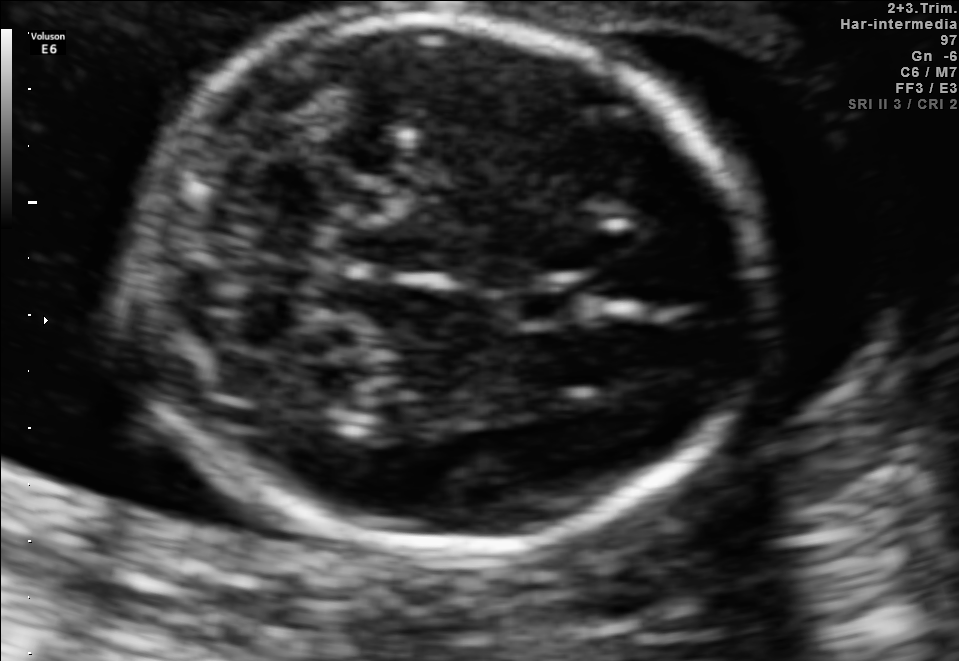
In this fetal brain, trans-cerebellum plane, give the bounding box of the cavum septum pellucidum.

[506,278,581,329]